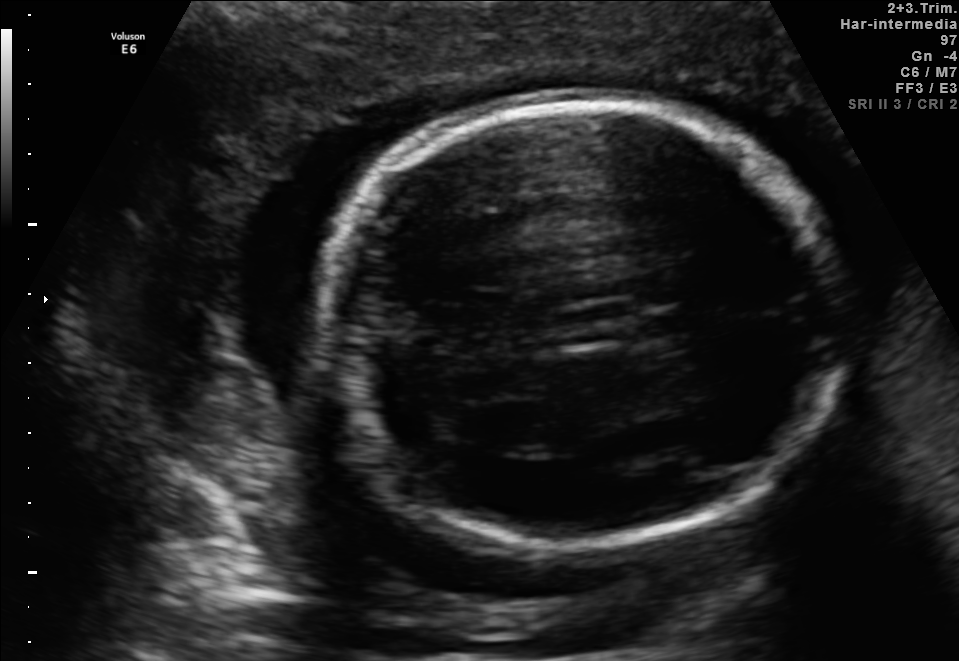
In this fetal brain, trans-thalamic plane, give the bounding box of the fetal head.

[319,94,840,545]